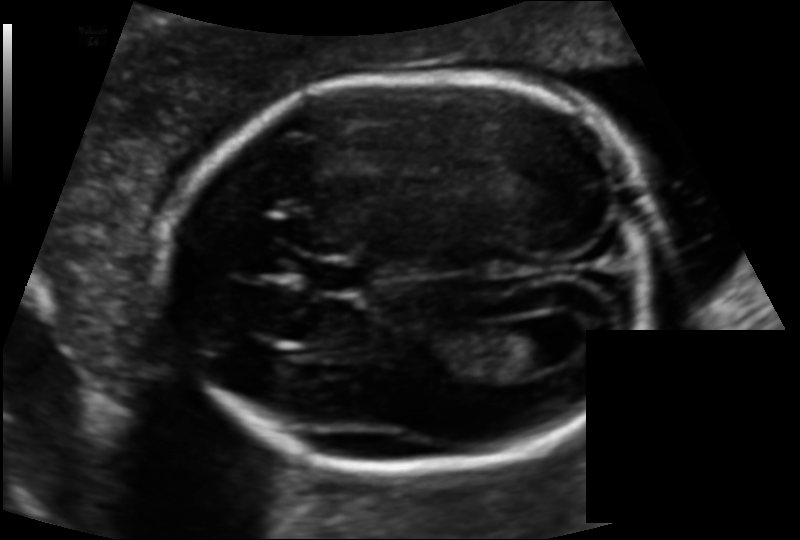
Fetal head ultrasound. Image width: 95.5 mm. Where is the cavum septum pellucidum?

CSP bounding box: [305,255,371,295]